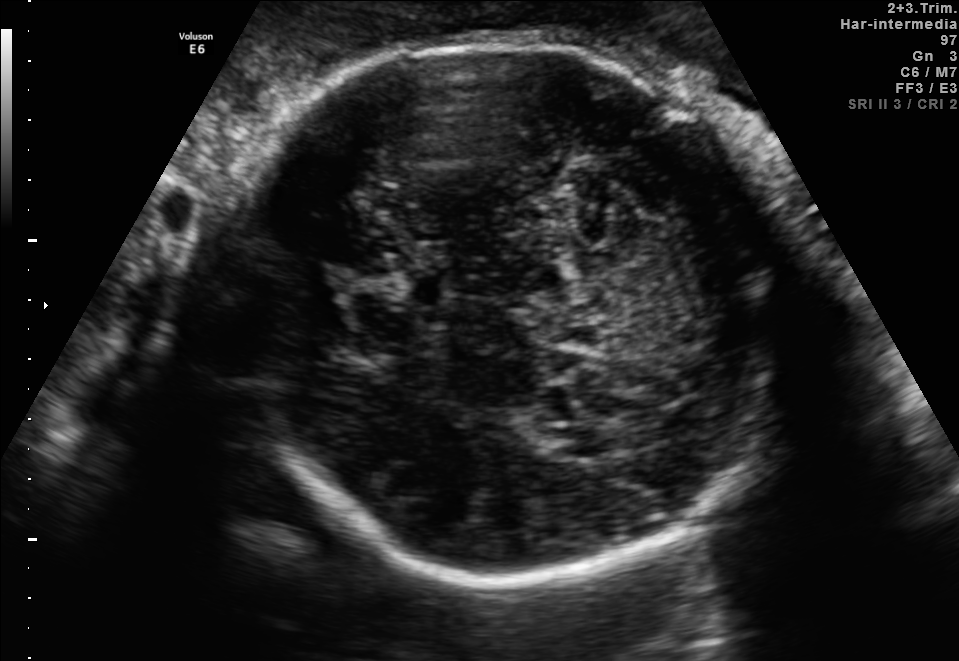
Fetal brain, trans-thalamic plane. Where is the fetal head?

Head bounding box: [218,31,765,570]